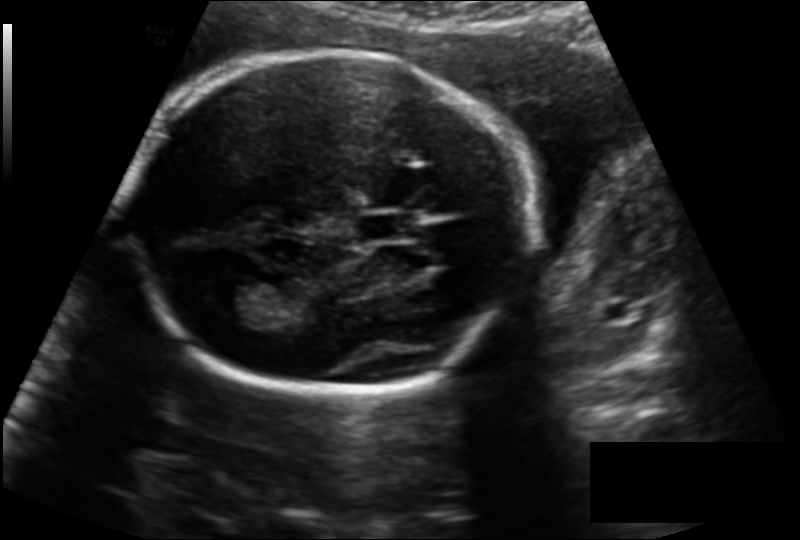
In this fetal head ultrasound, give the bounding box of the fetal head. Image width: 122.1 mm.

[128,51,529,395]